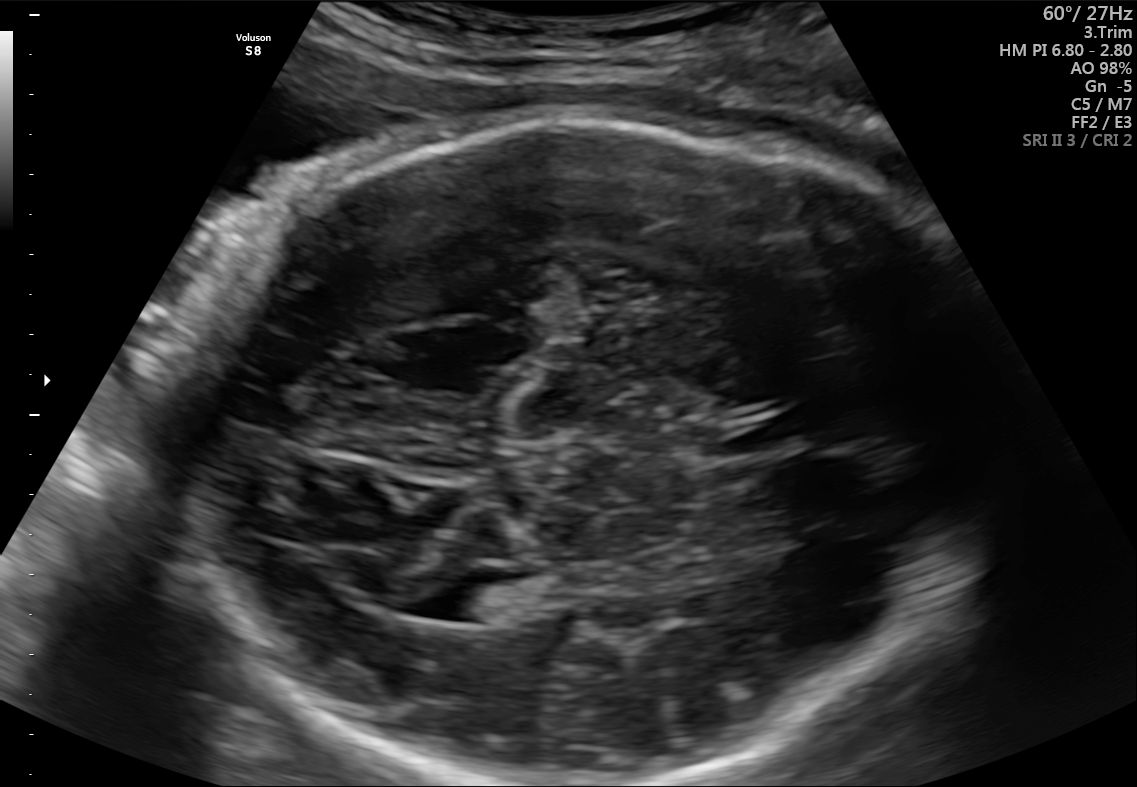
In this fetal brain, trans-thalamic plane, give the bounding box of the lateral ventricle.

[416,563,526,633]